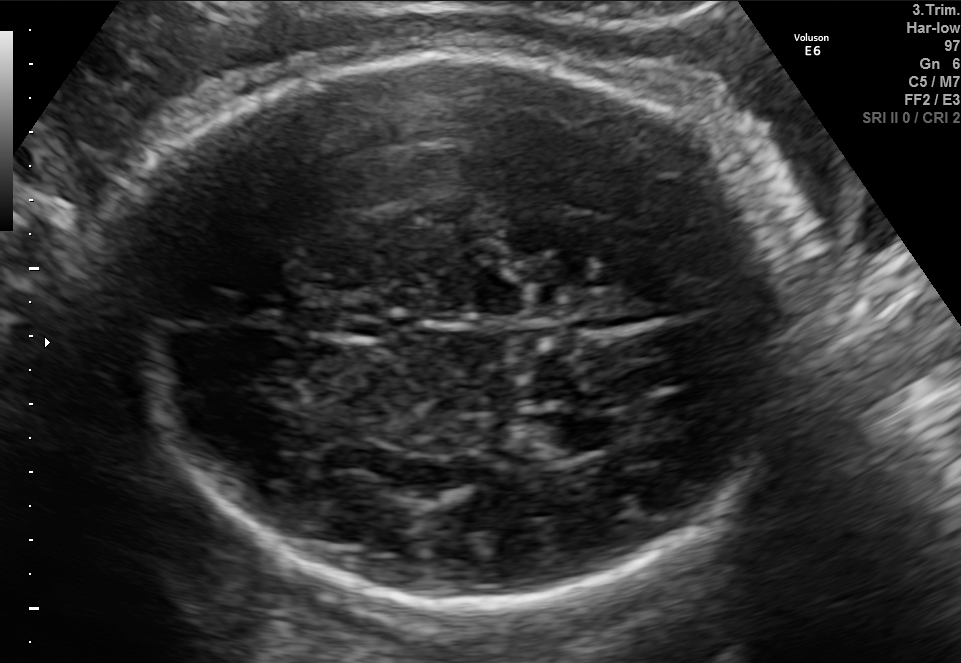
Fetal brain, trans-thalamic plane. Where is the lateral ventricle?

Lateral ventricle bounding box: [525,397,626,465]